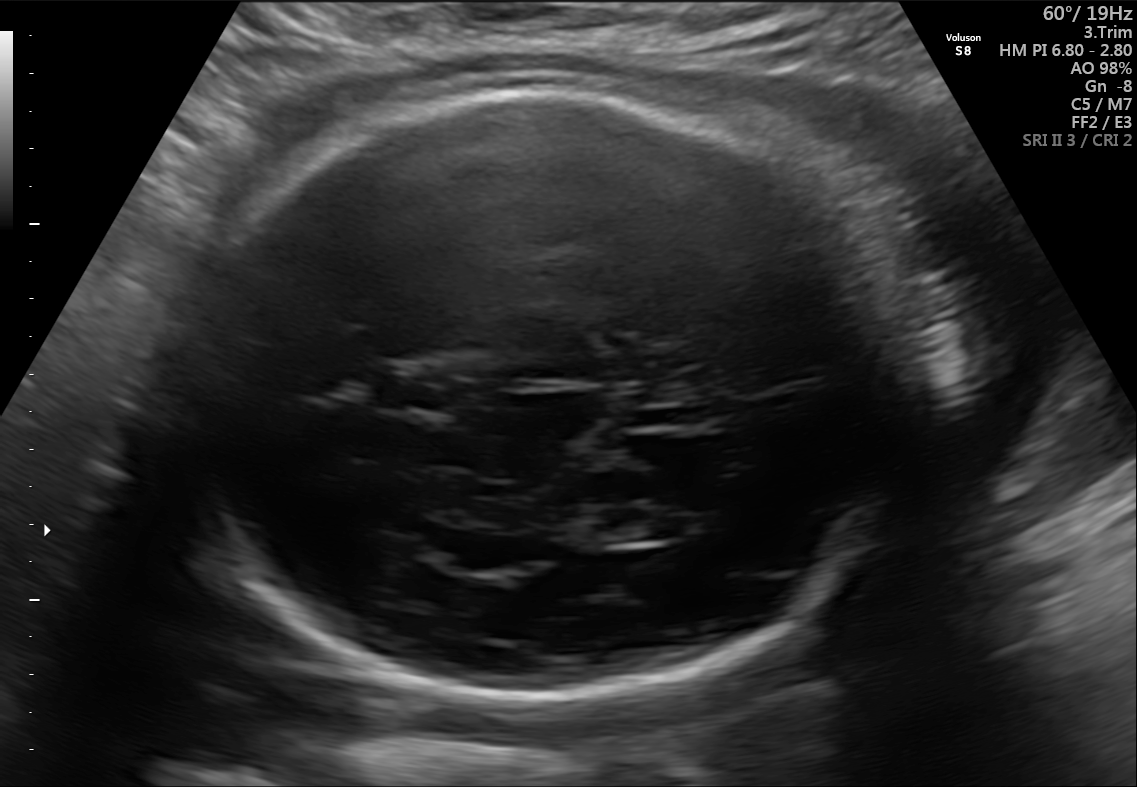
Fetal brain, trans-thalamic plane. Where is the fetal head?

Head bounding box: [165,81,906,692]